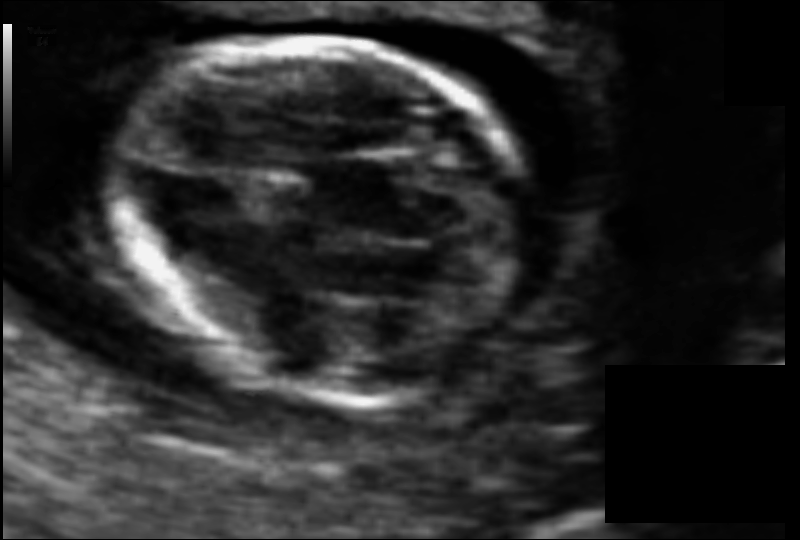
Measure the fetal head circumference shown in this ultrasound image. Image width: 51.5 mm.

Head circumference: 77.7 mm.